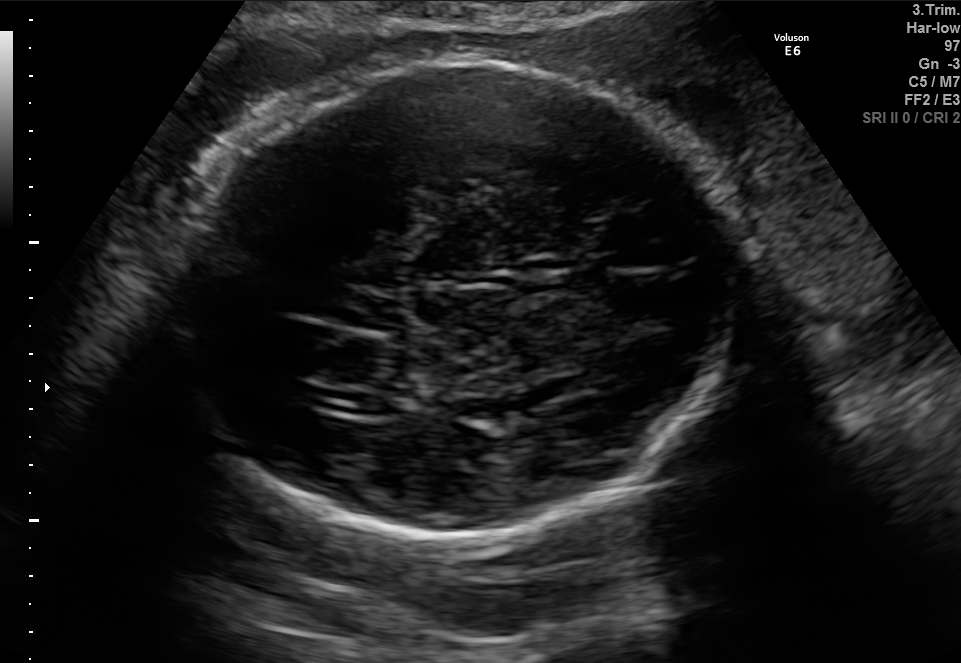
Fetal brain, trans-ventricular plane. Locate the fetal head.

Head: [153,55,756,544]